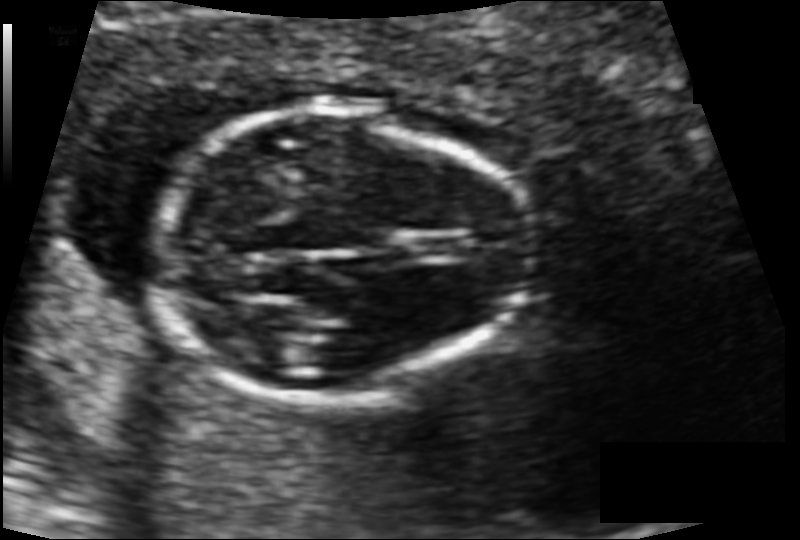
Measure the fetal head circumference shown in this ultrasound image. Image width: 71.4 mm.

Head circumference: 96.1 mm.